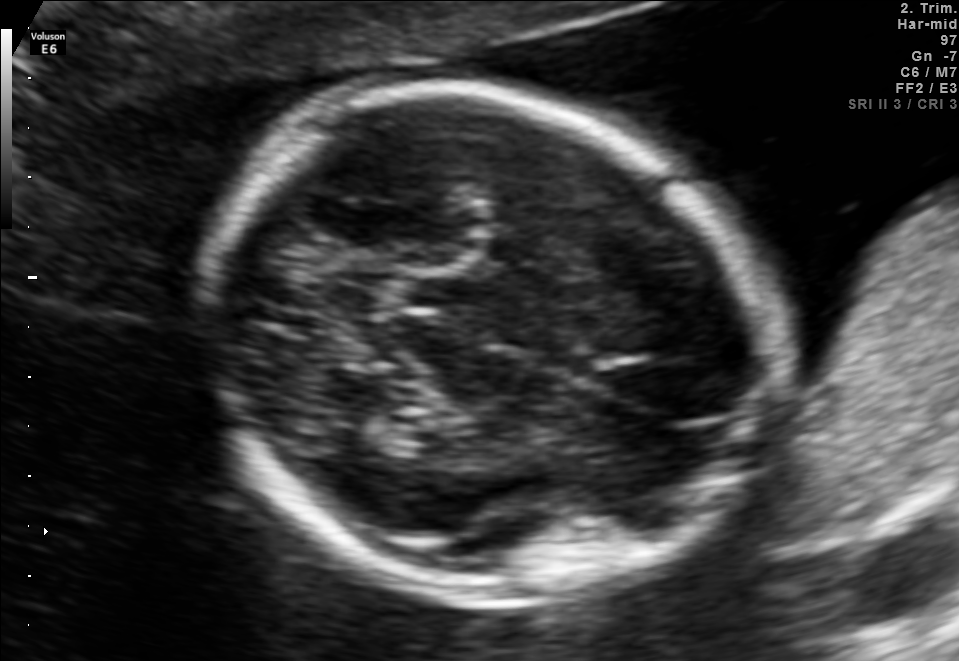
Fetal brain, trans-thalamic plane. Locate the fetal head and, if visible, the cavum septum pellucidum (CSP) and lateral ventricle (LV). Give bounding boxes as [x1,y1,x2,y2].

Head: [194,88,775,597]